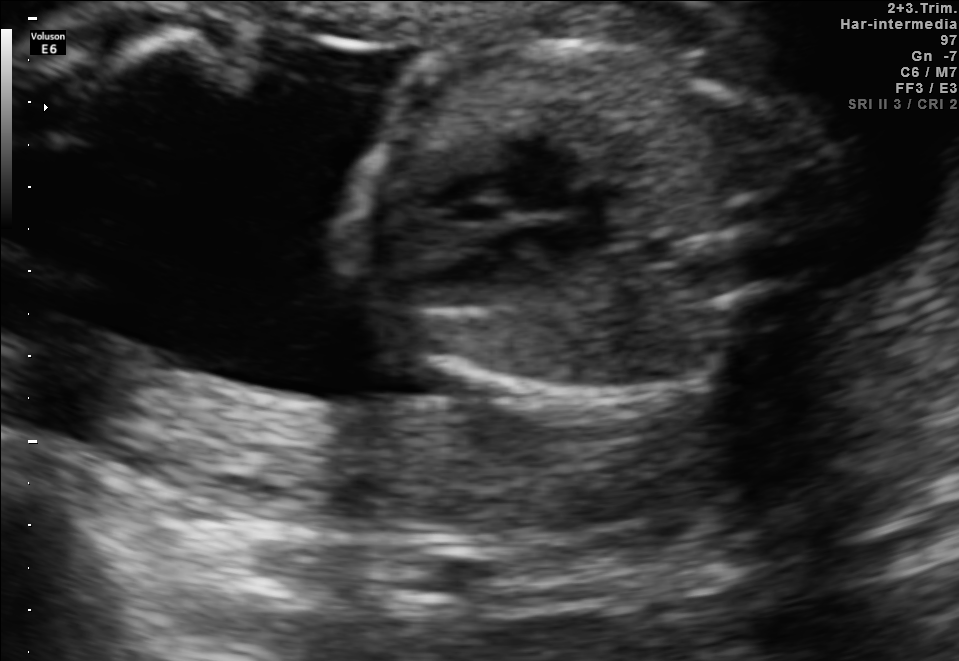
Classify this ultrasound image as one of these — fetal abdomen, fetal brain, fetal femur, fetal thorax, maternal cervix, or other. If it's fetal brain and one of the three standard brain planes (trans-thalamic, trans-cerebellum, trans-ventricular), name which.

Fetal thorax